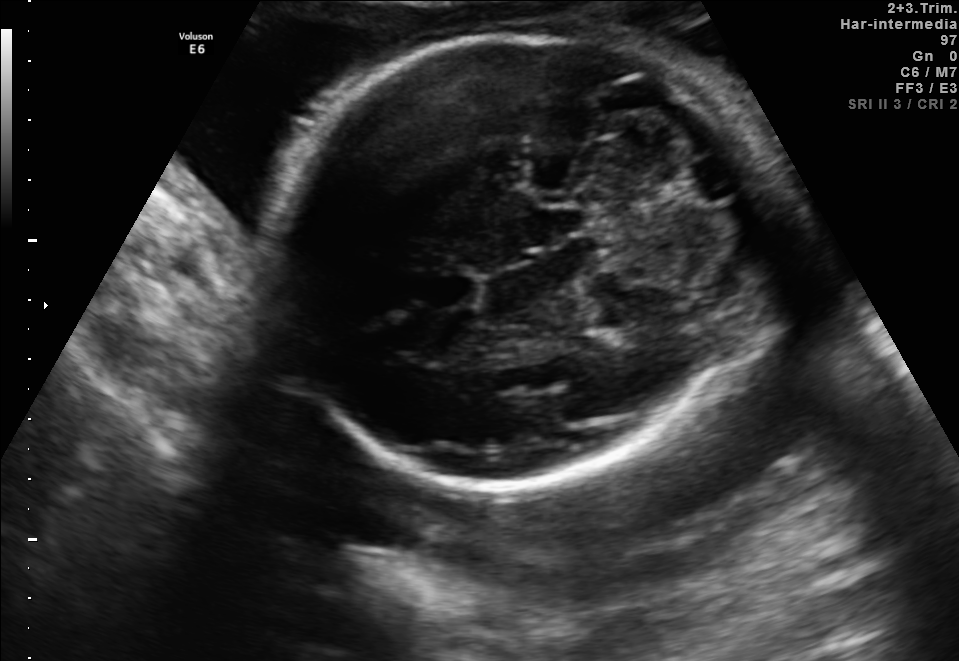
Fetal brain, trans-cerebellum plane. Where is the cavum septum pellucidum?

CSP bounding box: [413,271,477,308]